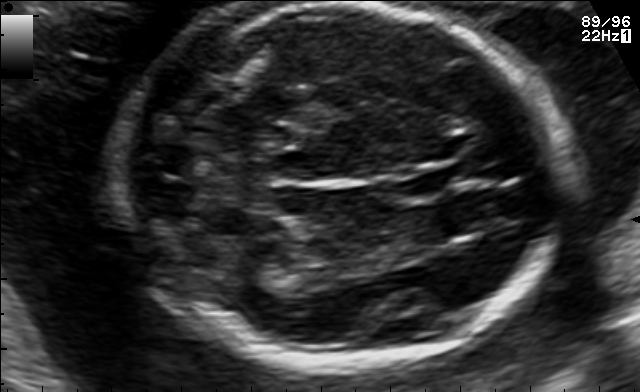
Classify this ultrasound image as one of these — fetal abdomen, fetal brain, fetal femur, fetal thorax, maternal cervix, or other. If it's fetal brain and one of the three standard brain planes (trans-thalamic, trans-cerebellum, trans-ventricular), name which.

Fetal brain (trans-thalamic plane)